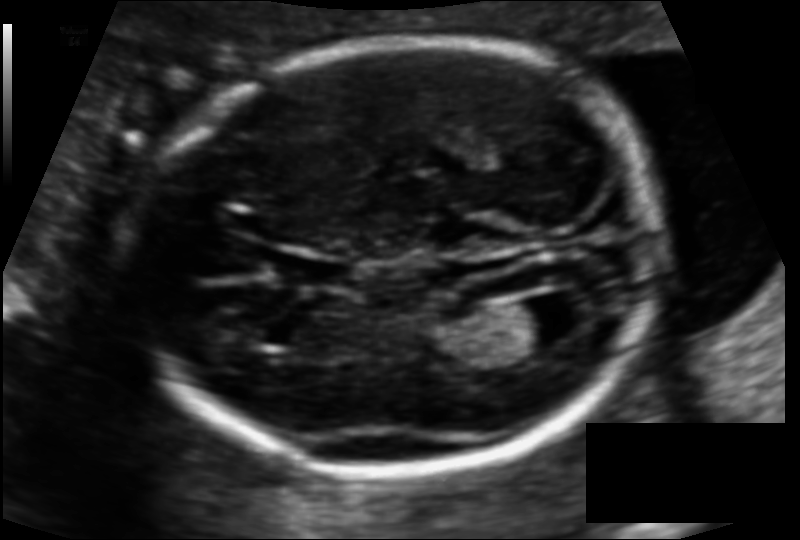
Fetal head ultrasound. Image width: 88.1 mm. Where is the lateral ventricle?

Lateral ventricle bounding box: [502,288,585,354]